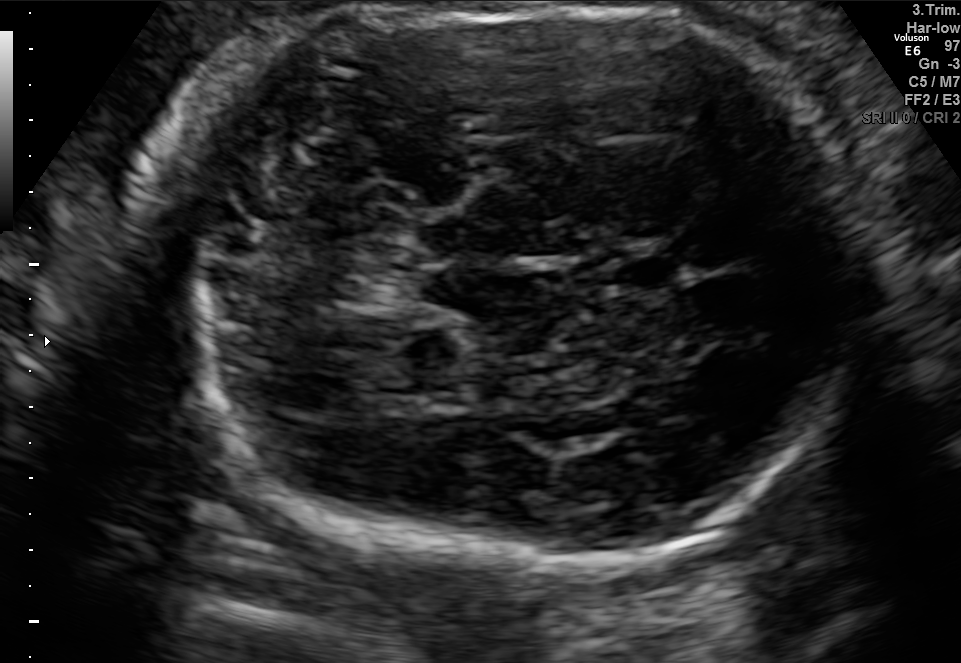
Fetal brain, trans-cerebellum plane. Locate the fetal head.

Head: [160,8,879,563]